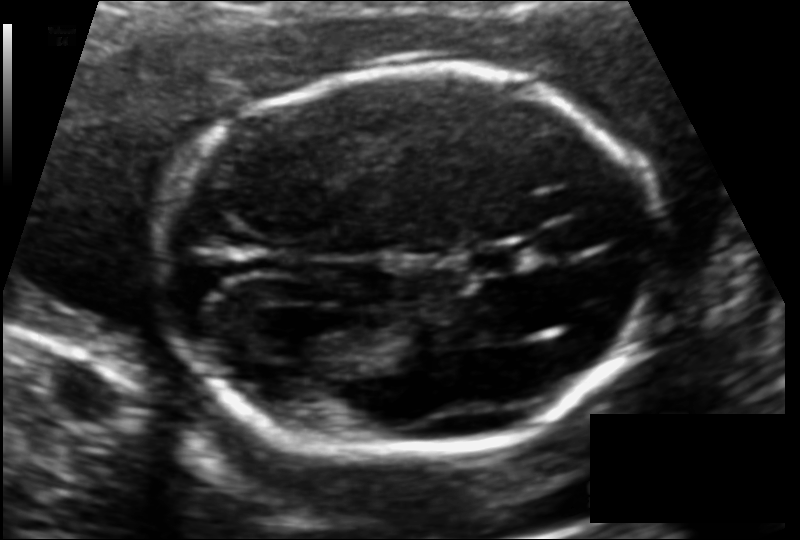
In this fetal head ultrasound, give the bounding box of the lateral ventricle. Image width: 93.1 mm.

[273,308,348,360]